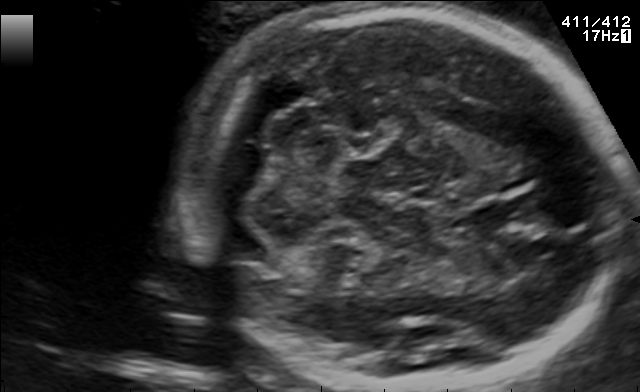
Fetal brain, trans-cerebellum plane. Locate the fetal head.

Head: [191,4,619,387]